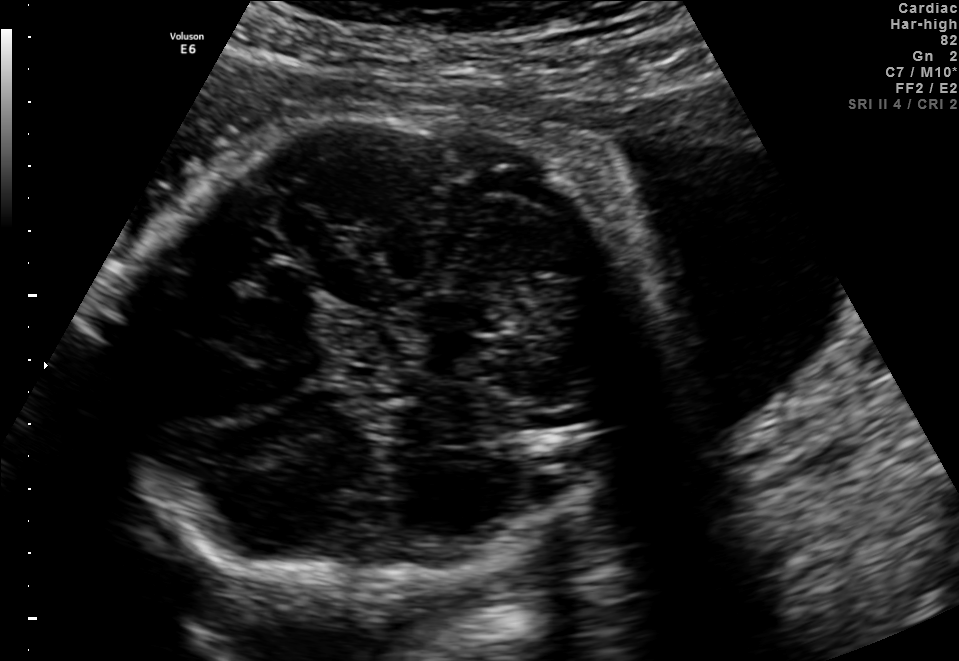
In this fetal brain, trans-thalamic plane, give bounding boxes for the head outline, cavum septum pellucidum (CSP), and lateral ventricle (LV), where visible.

Head: [116,99,637,608]